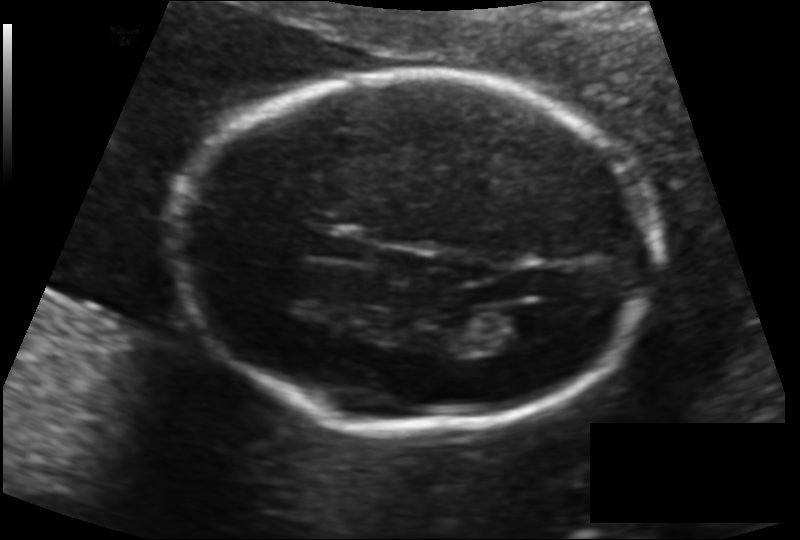
Estimate the fetal head circumference from this 2D ultrasound.

Head circumference: 181.6 mm (image width 107.4 mm).